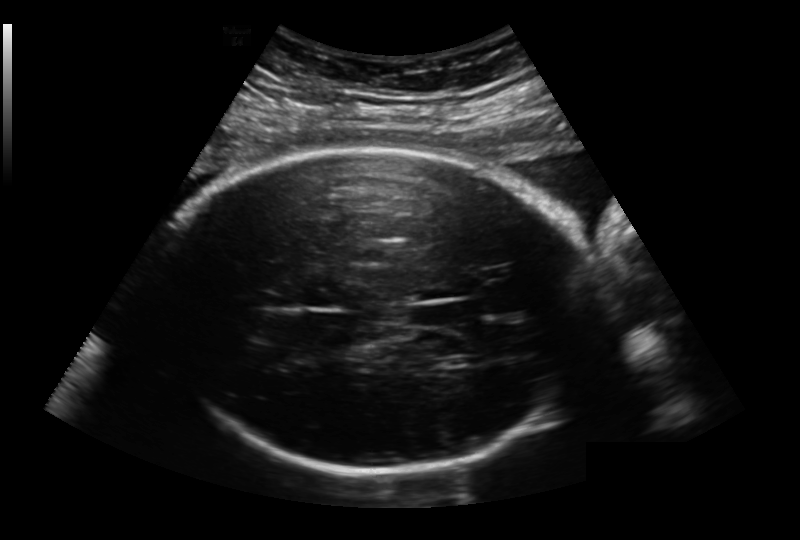
What is the fetal head circumference? Image width is 188.7 mm.

294.1 mm